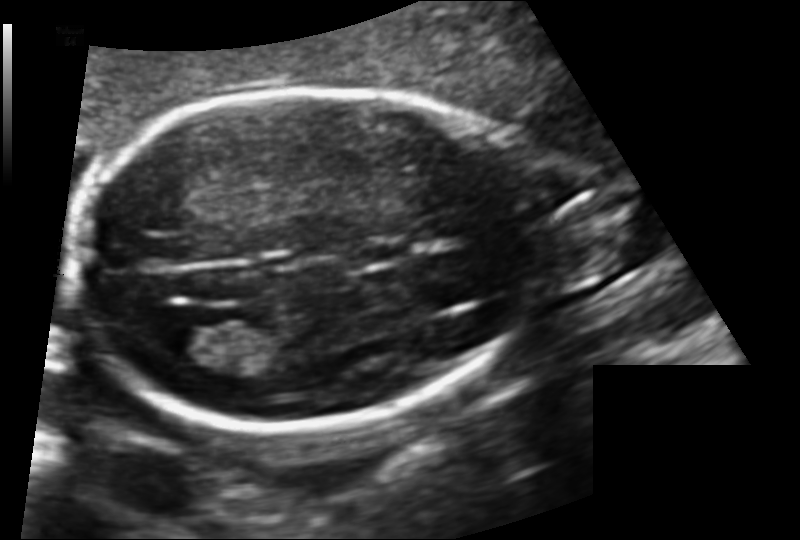
Estimate the fetal head circumference from this 2D ultrasound.

Head circumference: 170.6 mm (image width 102.4 mm).